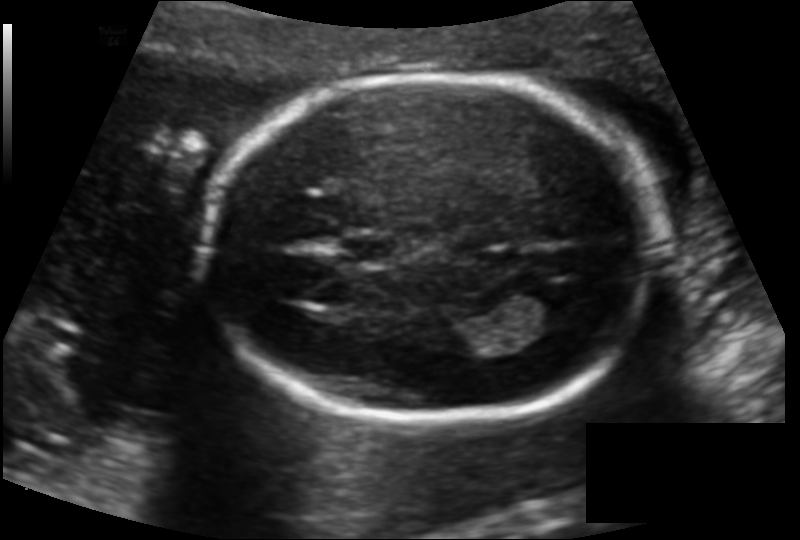
In this fetal head ultrasound, give the bounding box of the cavum septum pellucidum. Image width: 104.1 mm.

[340,233,401,265]